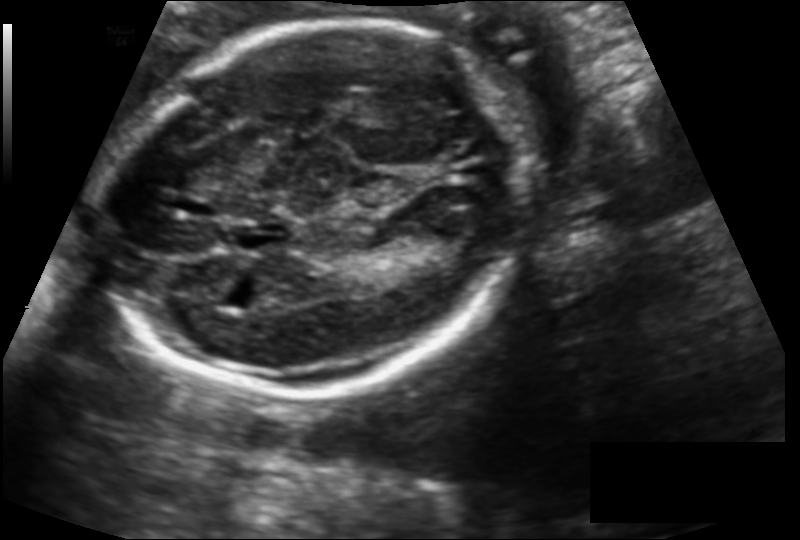
What is the fetal head circumference? Image width is 106.3 mm.

175.1 mm